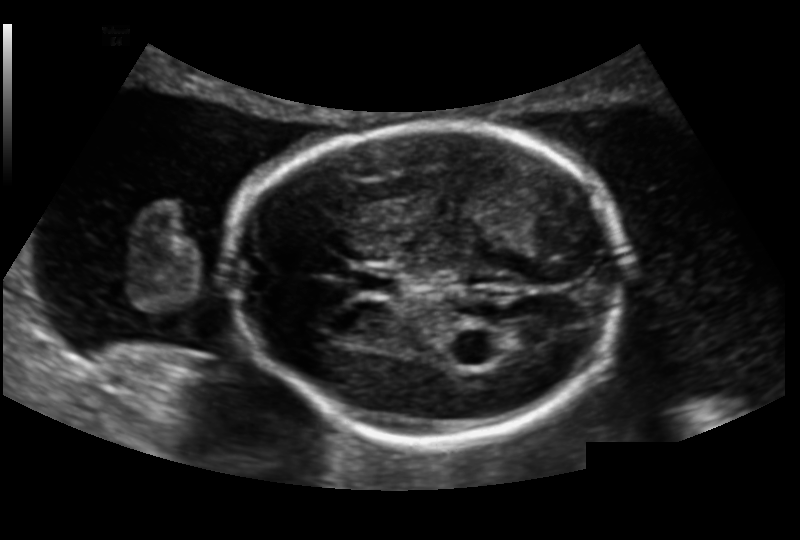
Fetal head ultrasound. Image width: 121.1 mm. Where is the cavum septum pellucidum?

CSP bounding box: [352,268,402,297]